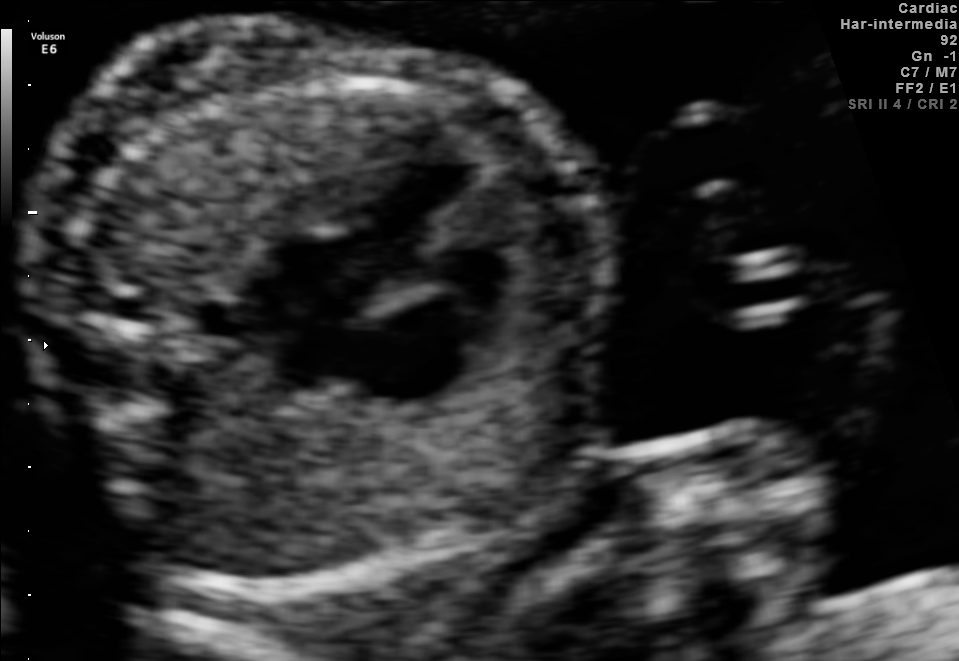
Identify the standard plane in this ultrasound image: fetal abdomen, fetal brain, fetal femur, fetal thorax, maternal cervix, or other. If it's fetal brain and one of the three standard brain planes (trans-thalamic, trans-cerebellum, trans-ventricular), name which.

Fetal thorax